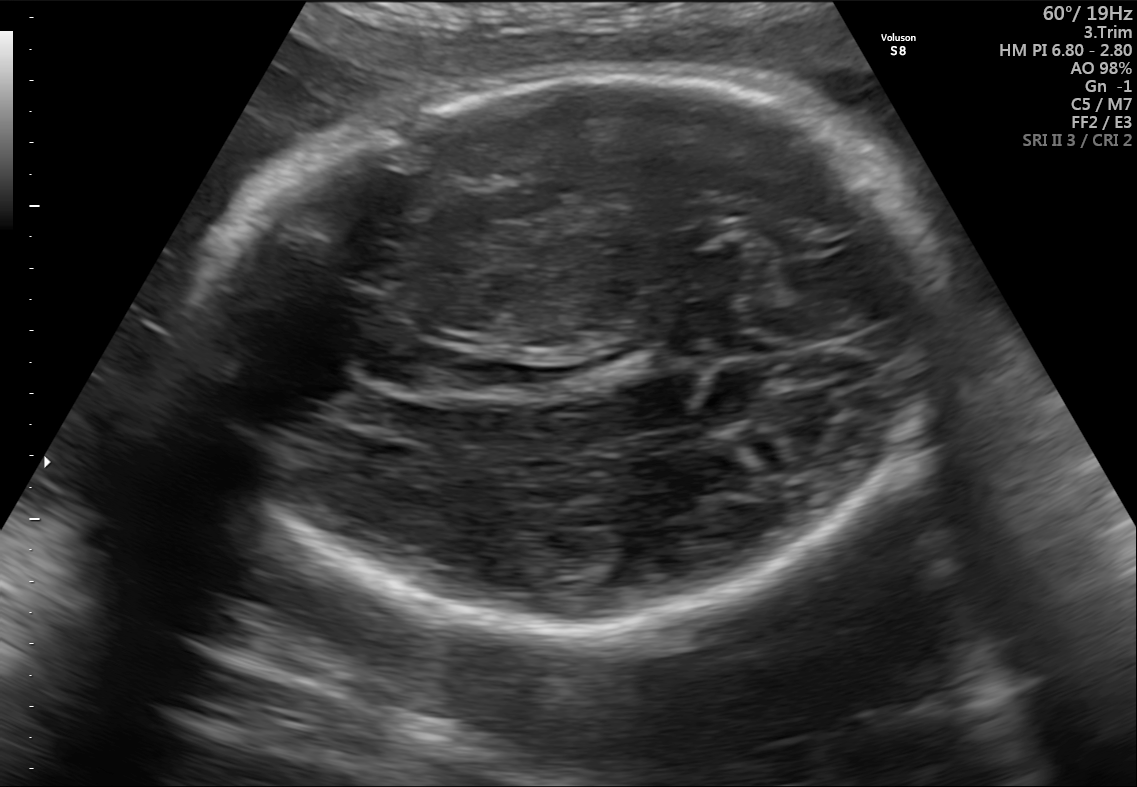
Fetal brain, trans-thalamic plane. Give [x1,y1,x2,y2] bounding boxes for each visible structure among: fetal head, CSP, LV.

Head: [219,79,953,639]